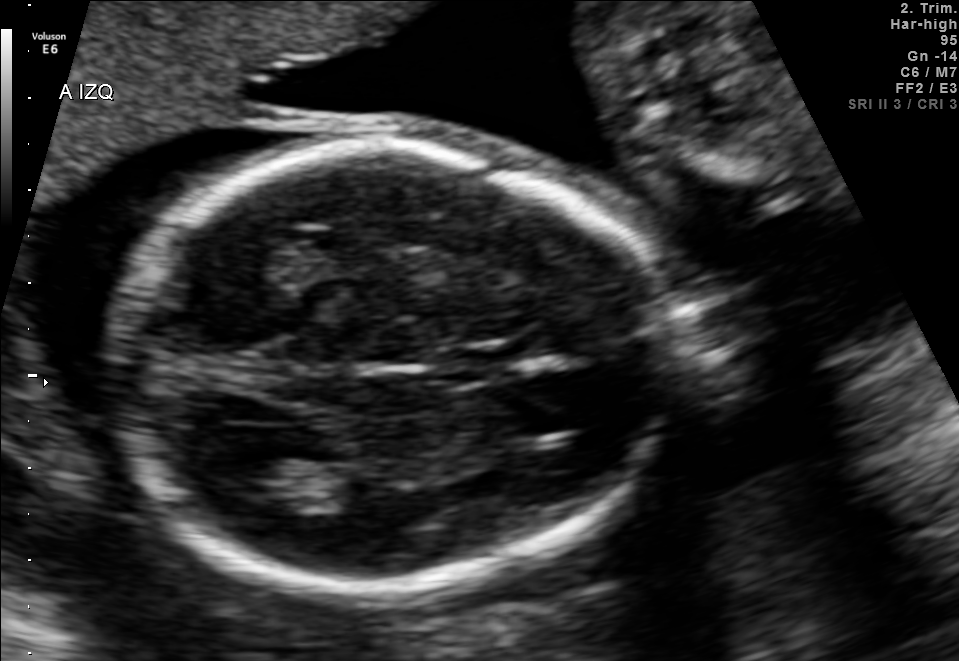
Fetal brain, trans-thalamic plane. Locate the fetal head and, if visible, the cavum septum pellucidum (CSP) and lateral ventricle (LV). Give bounding boxes as [x1,y1,x2,y2].

Head: [108,143,677,588]
CSP: [452,343,529,385]
Lateral ventricle: [222,464,320,509]